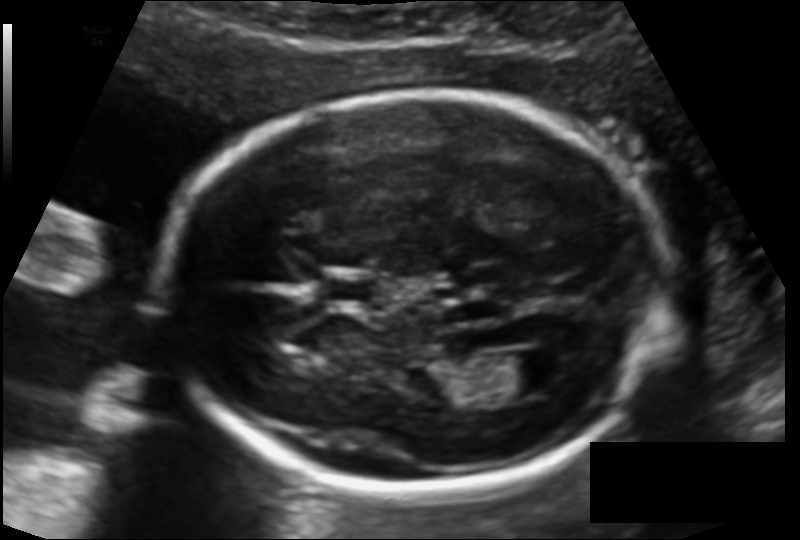
From this fetal ultrasound, estimate the head circumference (image width 101.2 mm).

Head circumference: 181.7 mm.